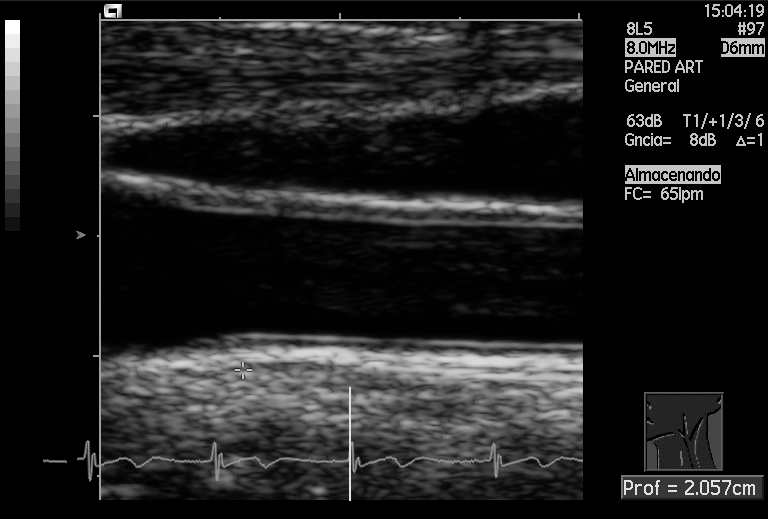
Identify the standard plane in this ultrasound image: fetal abdomen, fetal brain, fetal femur, fetal thorax, maternal cervix, or other. If it's fetal brain and one of the three standard brain planes (trans-thalamic, trans-cerebellum, trans-ventricular), name which.

Other